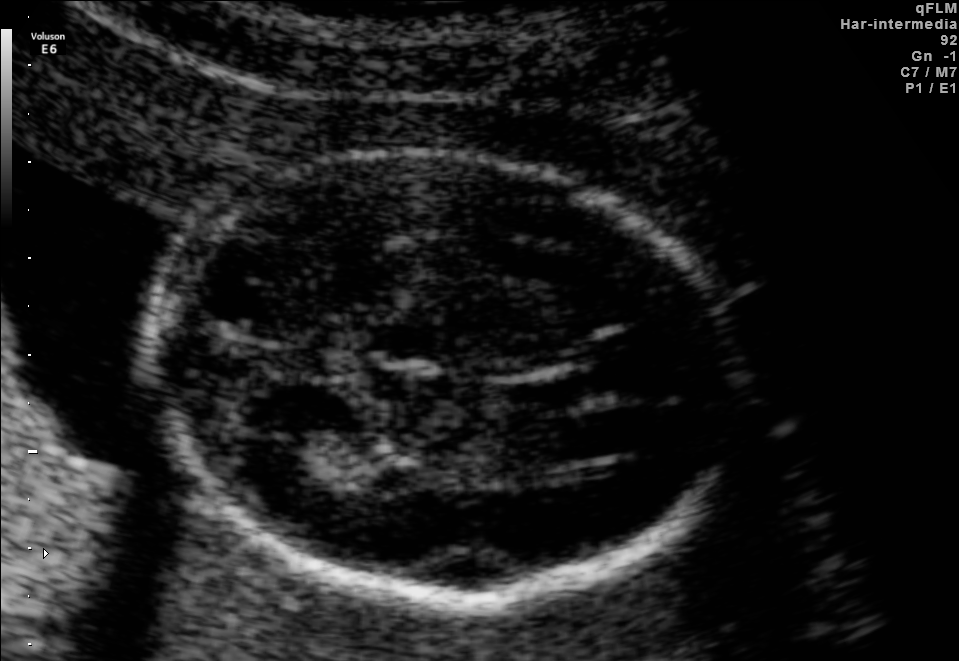
Fetal brain, trans-thalamic plane. Locate the fetal head and, if visible, the cavum septum pellucidum (CSP) and lateral ventricle (LV). Give bounding boxes as [x1,y1,x2,y2].

Head: [147,155,738,596]